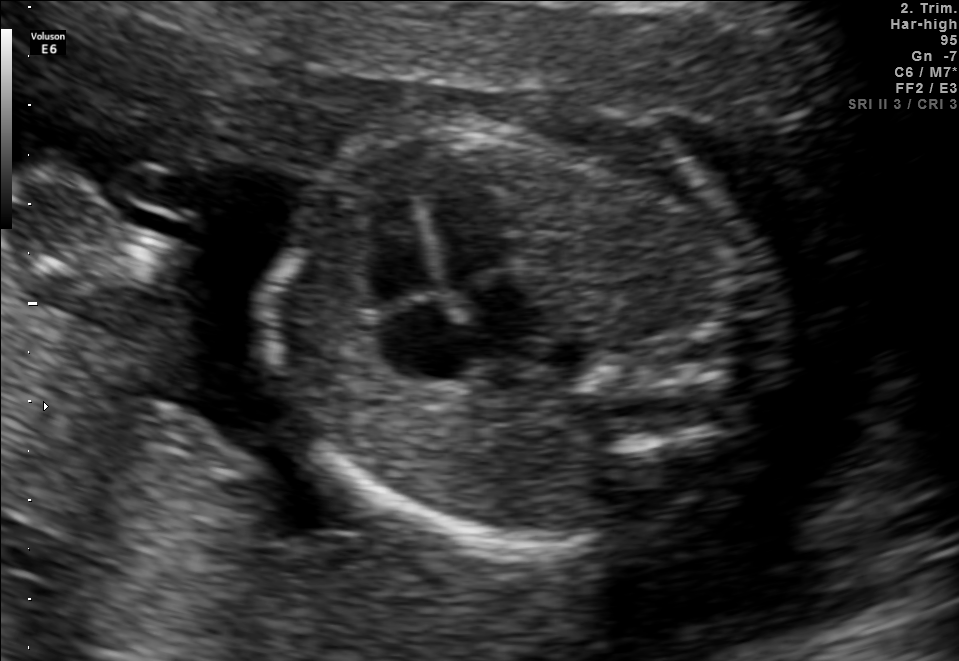
Classify this ultrasound image as one of these — fetal abdomen, fetal brain, fetal femur, fetal thorax, maternal cervix, or other. If it's fetal brain and one of the three standard brain planes (trans-thalamic, trans-cerebellum, trans-ventricular), name which.

Fetal thorax